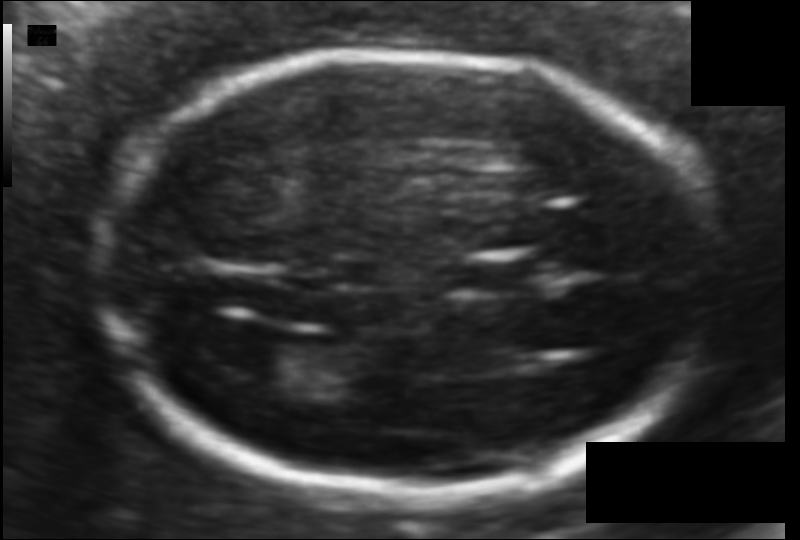
From this fetal ultrasound, estimate the head circumference (image width 75.4 mm).

Head circumference: 165.0 mm.